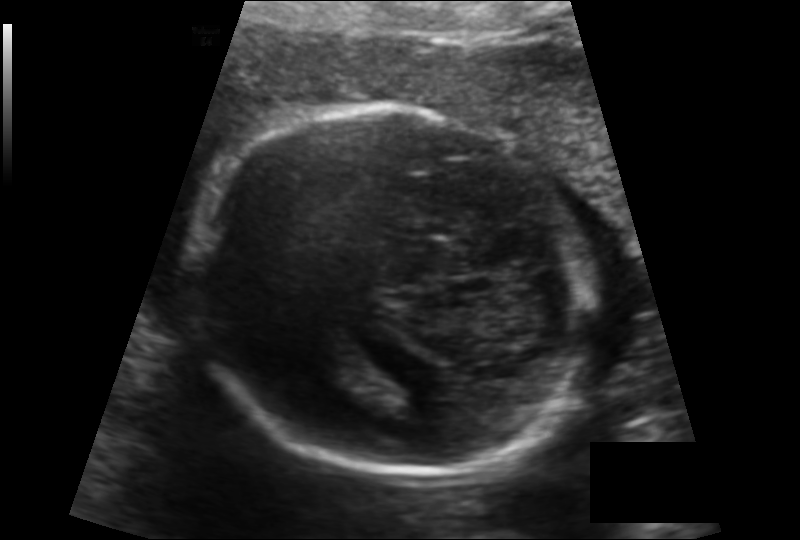
Estimate the fetal head circumference from this 2D ultrasound. Image width: 113.4 mm.

Head circumference: 178.0 mm.